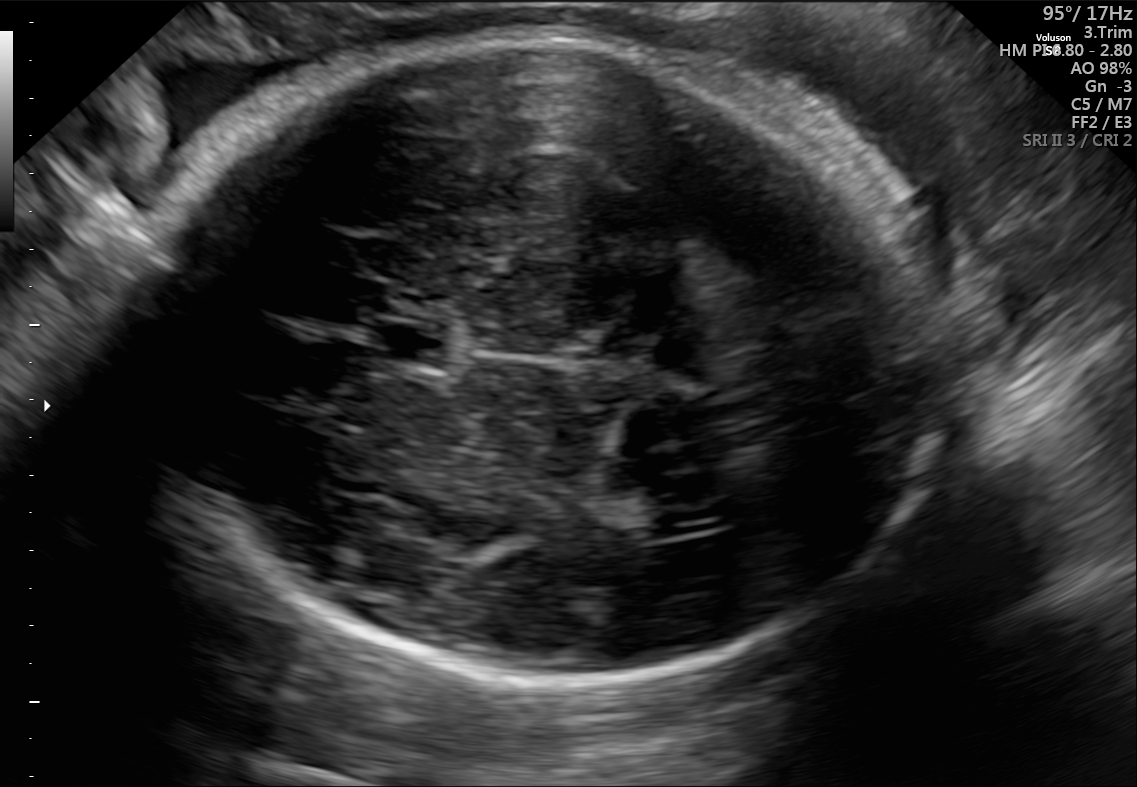
In this fetal brain, trans-ventricular plane, give the bounding box of the fetal head.

[146,26,965,687]